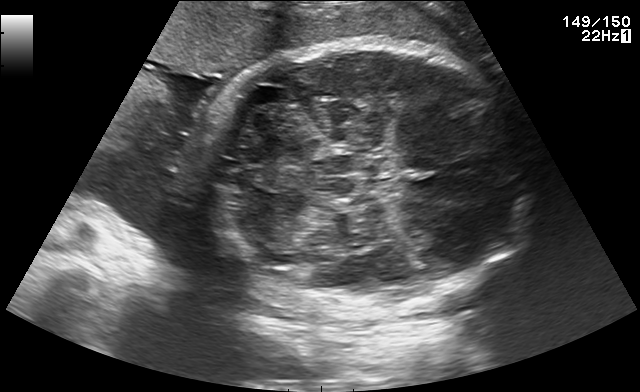
Fetal brain, trans-cerebellum plane. Locate the fetal head and, if visible, the cavum septum pellucidum (CSP) and lateral ventricle (LV). Give bounding boxes as [x1,y1,x2,y2].

Head: [202,41,528,308]